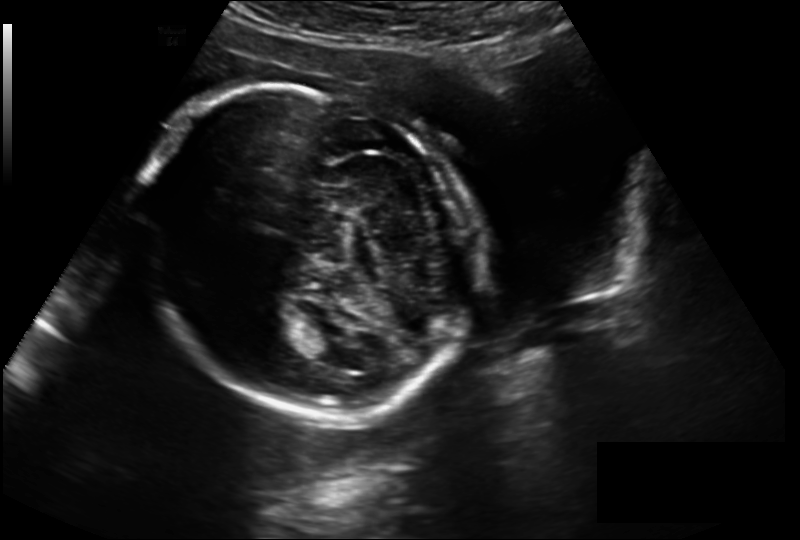
Fetal head ultrasound. Image width: 168.8 mm. Locate the fetal head and, if visible, the cavum septum pellucidum (CSP) and lateral ventricle (LV). Give bounding boxes as [x1,y1,x2,y2].

Head: [141,85,465,422]